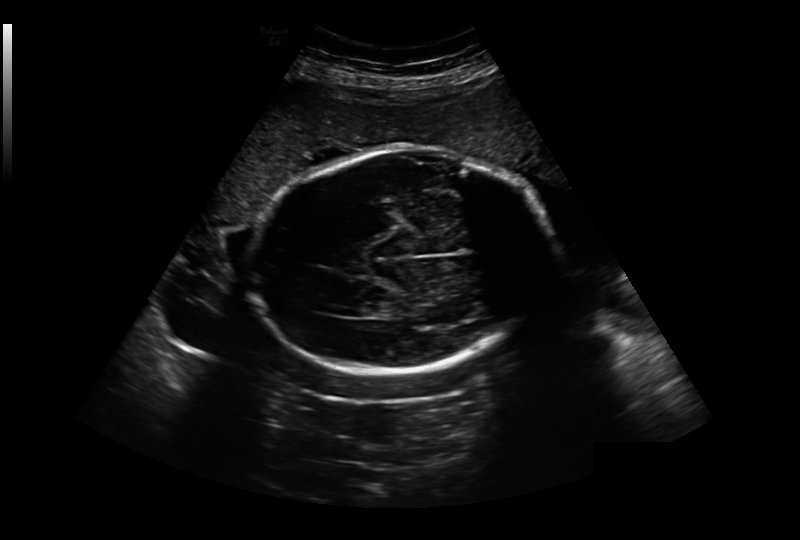
Fetal head ultrasound. Image width: 278.8 mm. Locate the fetal head.

Head: [249,147,556,372]